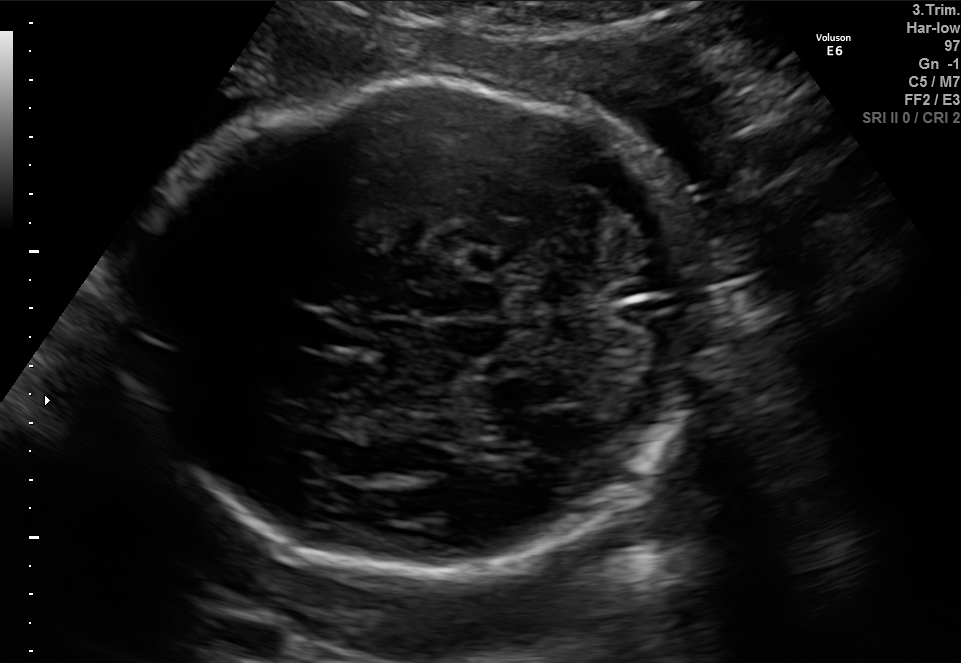
Fetal brain, trans-cerebellum plane. Locate the fetal head.

Head: [126,77,698,578]